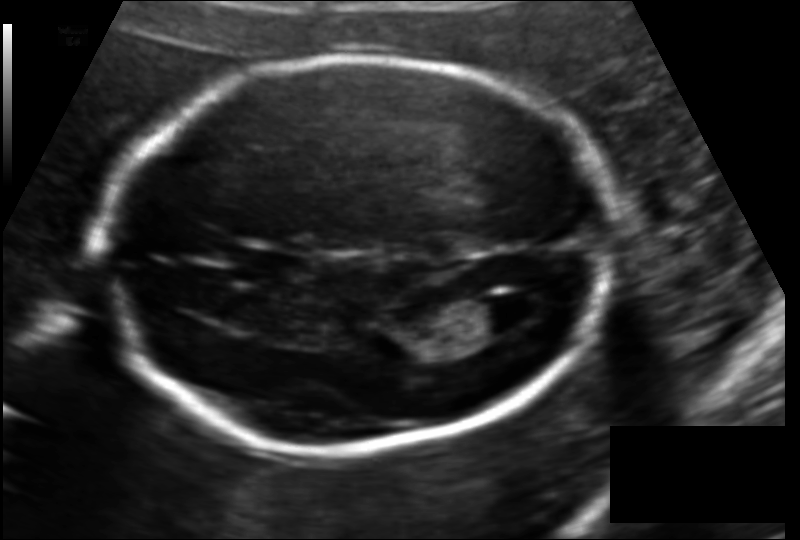
From this fetal ultrasound, estimate the head circumference (image width 101.5 mm).

Head circumference: 185.4 mm.